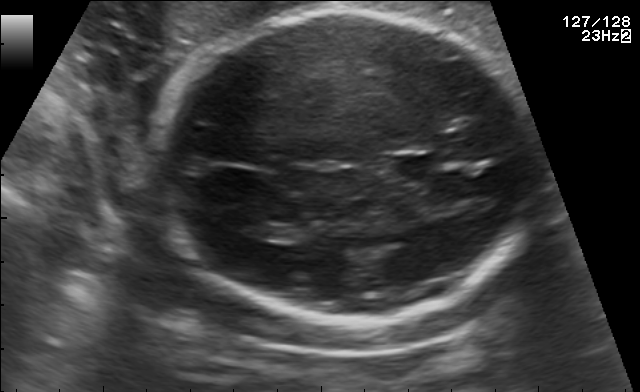
Fetal brain, trans-thalamic plane. Give [x1,y1,x2,y2] bounding boxes for each visible structure among: fetal head, CSP, LV.

Head: [157,12,543,325]
CSP: [386,155,432,179]
Lateral ventricle: [236,217,282,242]